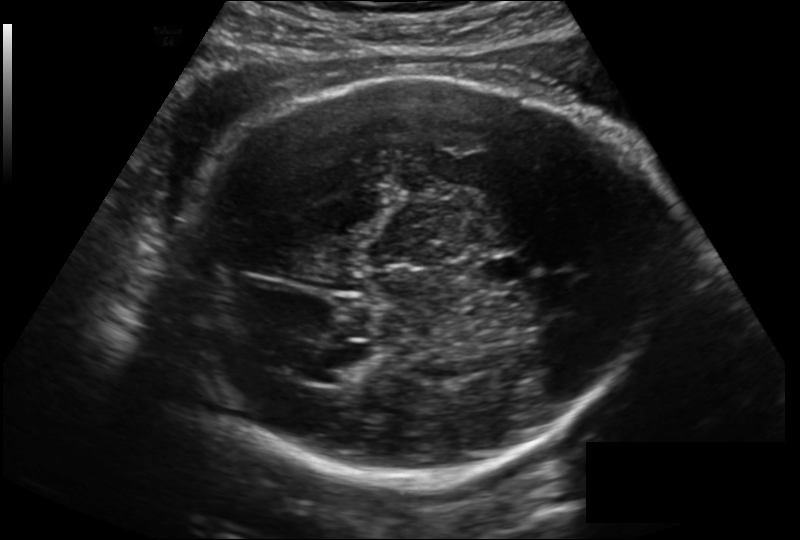
In this fetal head ultrasound, give the bounding box of the cavum septum pellucidum. Image width: 159.3 mm.

[474,246,532,293]